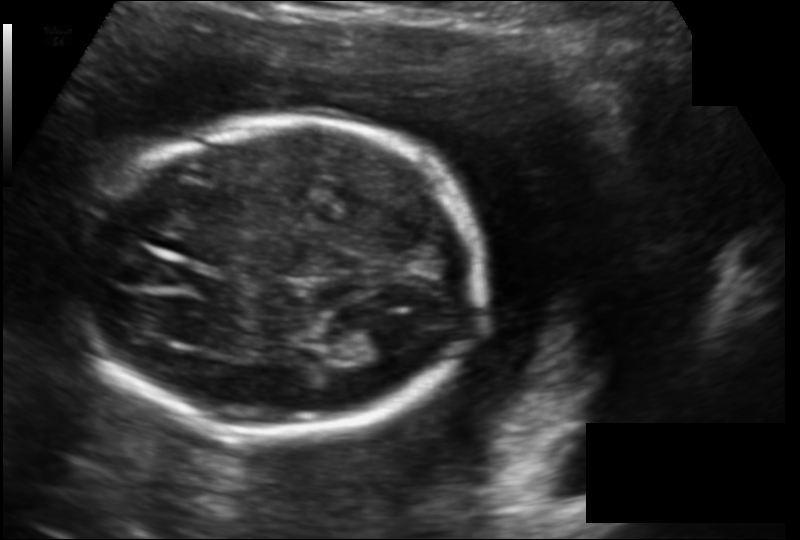
In this fetal head ultrasound, give bounding boxes for the head outline, cavum septum pellucidum (CSP), and lateral ventricle (LV), where visible. Image width: 113.3 mm.

Head: [75,119,481,434]
Lateral ventricle: [350,315,418,367]